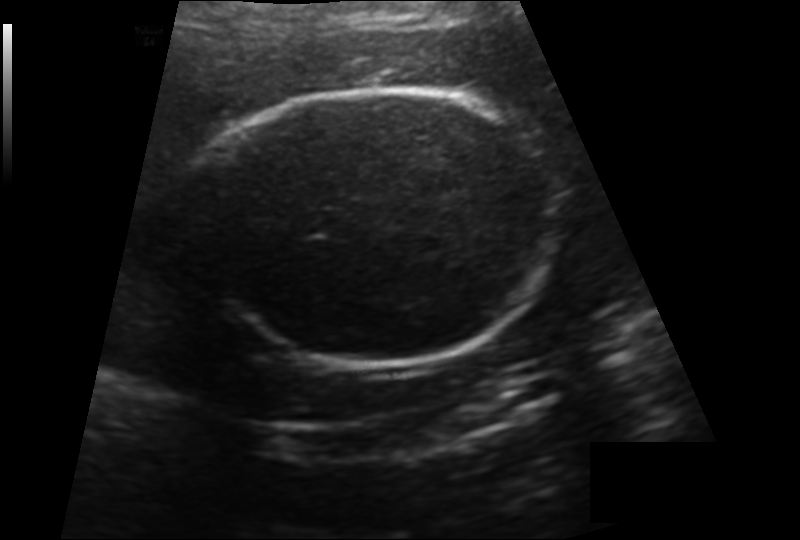
In this fetal head ultrasound, give bounding boxes for the head outline, cavum septum pellucidum (CSP), and lateral ventricle (LV), where visible. Image width: 133.0 mm.

Head: [199,87,552,364]